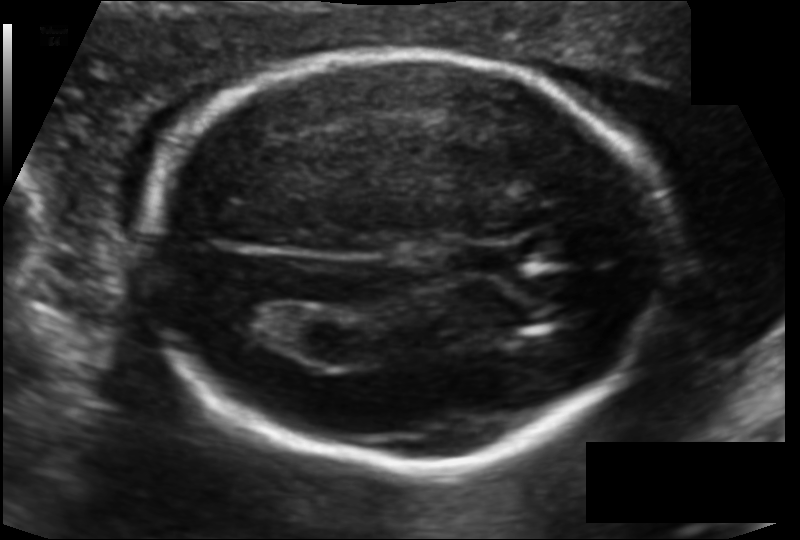
From this fetal ultrasound, estimate the head circumference (image width 91.7 mm).

Head circumference: 174.2 mm.